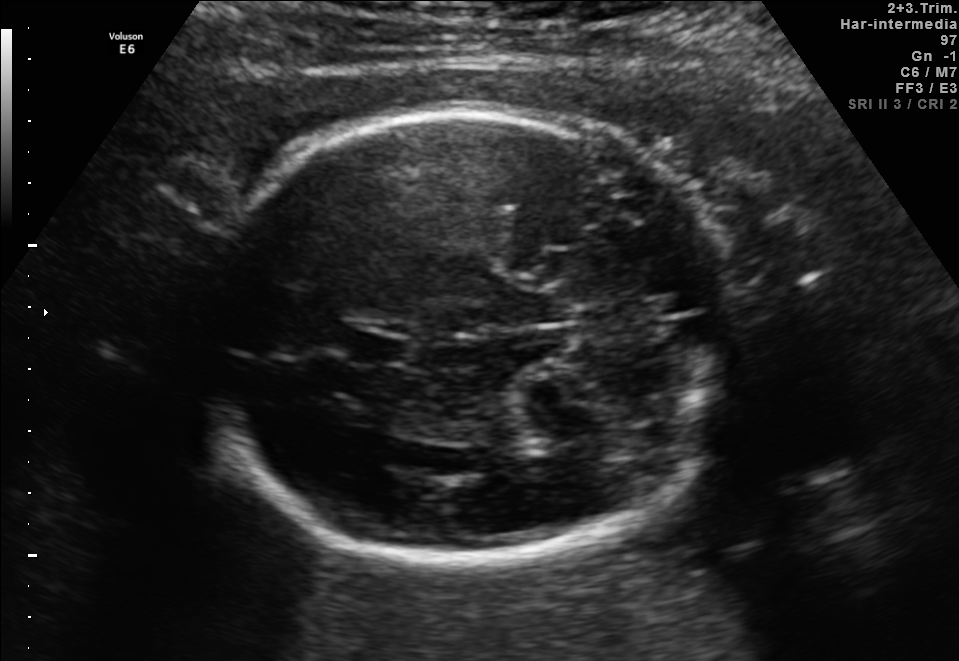
Fetal brain, trans-cerebellum plane. Where is the fetal head?

Head bounding box: [201,109,738,560]